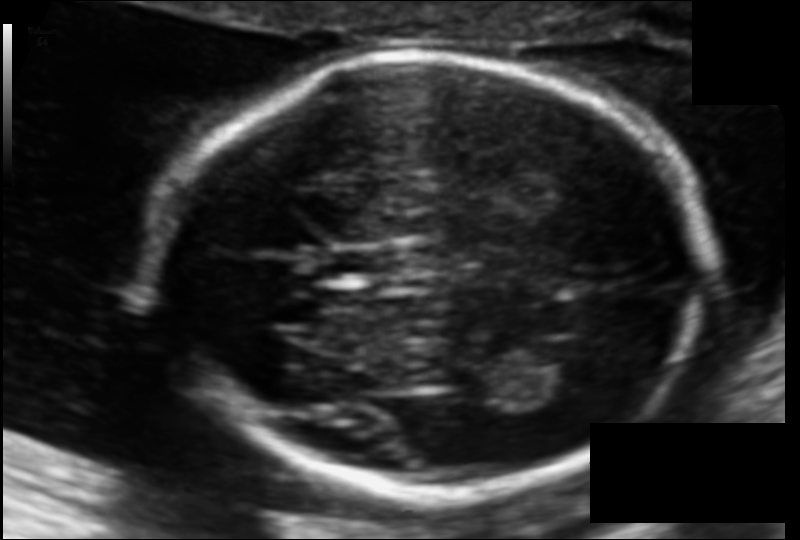
Fetal head ultrasound. Image width: 86.8 mm. Locate the fetal head.

Head: [154,54,704,491]